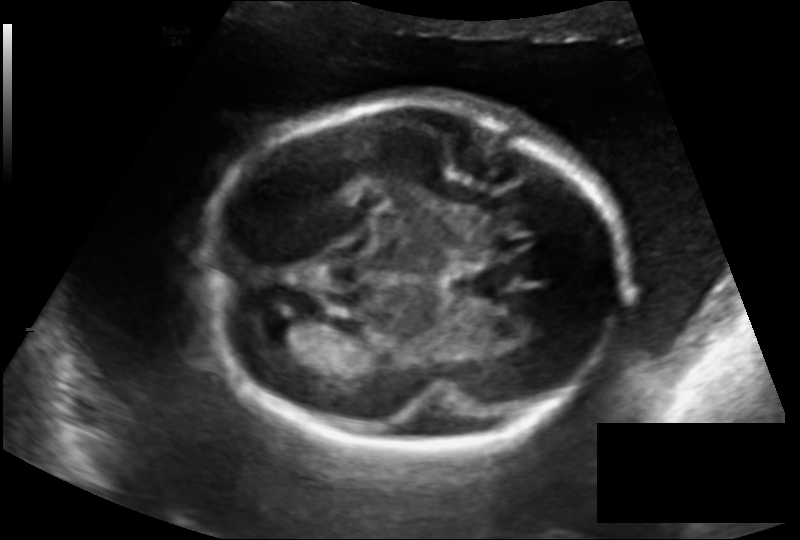
Fetal head ultrasound. Image width: 129.7 mm. Where is the fetal head?

Head bounding box: [207,97,620,454]